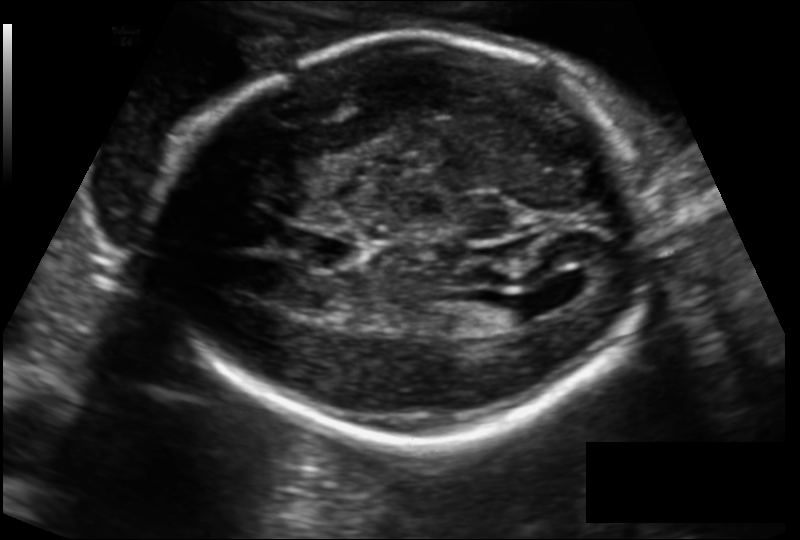
In this fetal head ultrasound, give the bounding box of the cavum septum pellucidum. Image width: 119.5 mm.

[296,229,362,275]